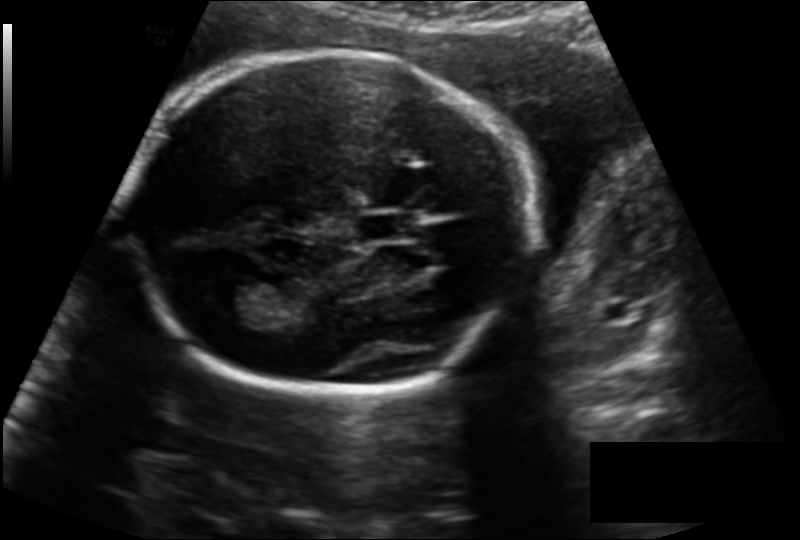
In this fetal head ultrasound, give the bounding box of the cavum septum pellucidum. Image width: 122.1 mm.

[356,210,415,245]